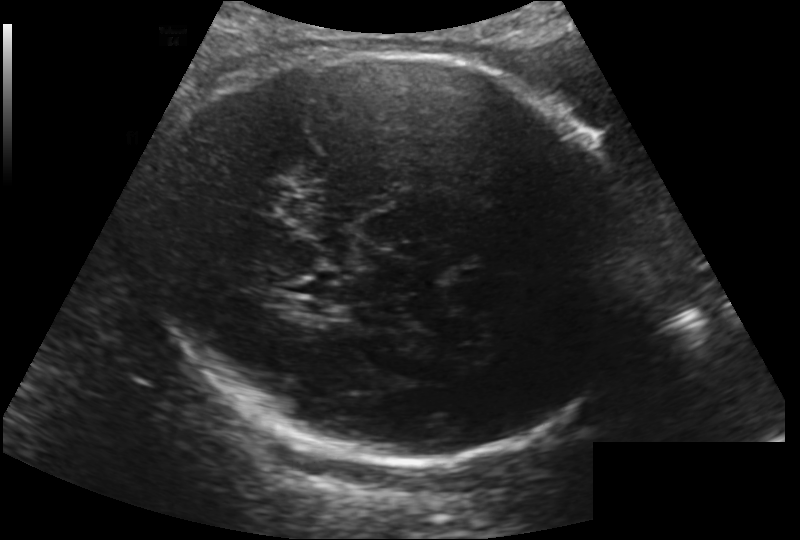
From this fetal ultrasound, estimate the head circumference (image width 160.1 mm).

Head circumference: 284.9 mm.